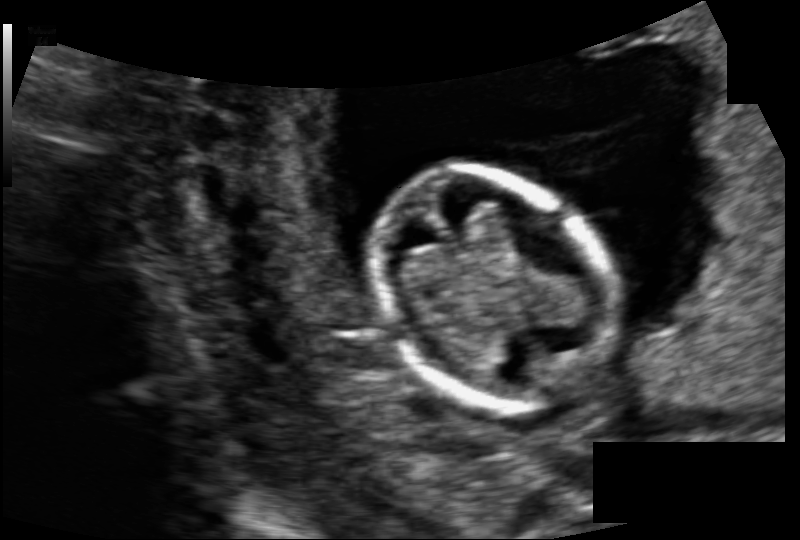
From this fetal ultrasound, estimate the head circumference (image width 83.3 mm).

Head circumference: 82.0 mm.